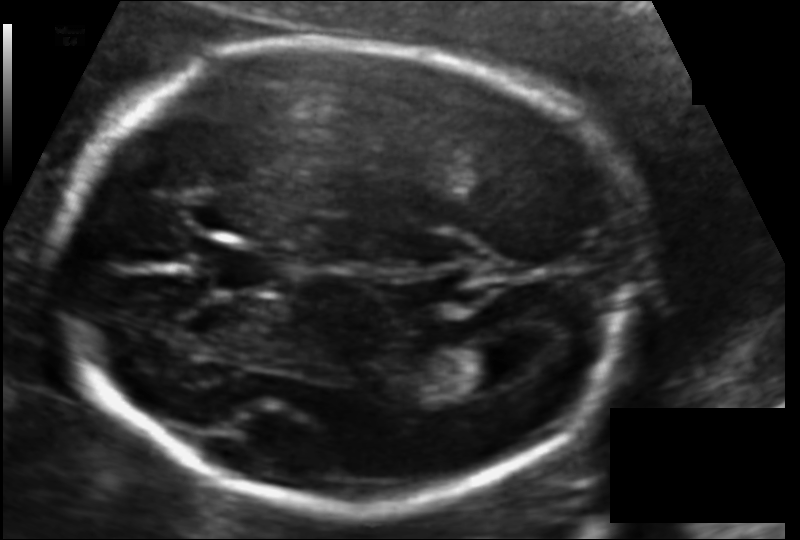
Measure the fetal head circumference shown in this ultrasound image. Image width: 92.7 mm.

Head circumference: 197.9 mm.